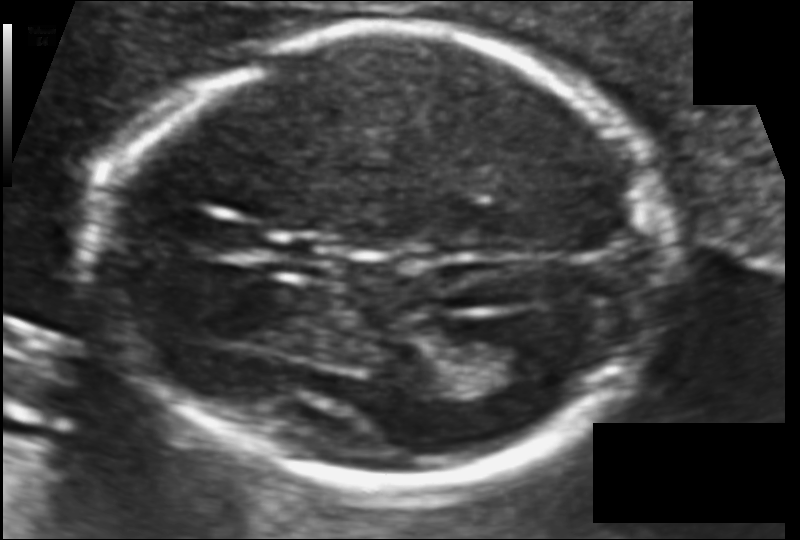
Fetal head ultrasound. Image width: 78.9 mm. Locate the fetal head and, if visible, the cavum septum pellucidum (CSP) and lateral ventricle (LV). Give bounding boxes as [x1,y1,x2,y2].

Head: [102,28,662,488]
Lateral ventricle: [455,323,552,393]